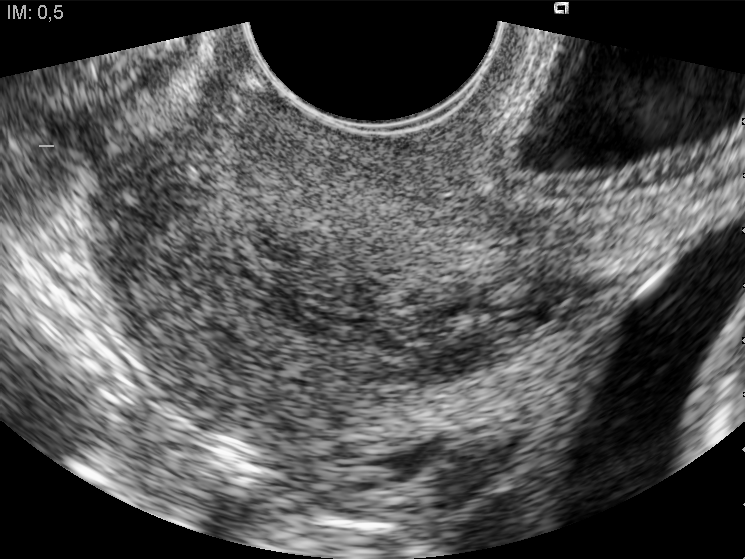
Identify the standard plane in this ultrasound image: fetal abdomen, fetal brain, fetal femur, fetal thorax, maternal cervix, or other. If it's fetal brain and one of the three standard brain planes (trans-thalamic, trans-cerebellum, trans-ventricular), name which.

Maternal cervix